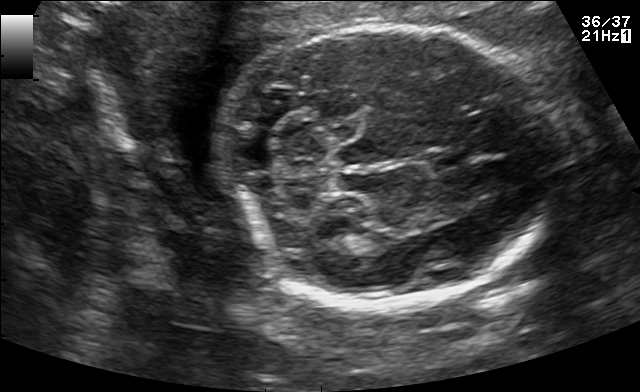
Fetal brain, trans-cerebellum plane. Where is the cavum septum pellucidum?

CSP bounding box: [422,138,479,175]